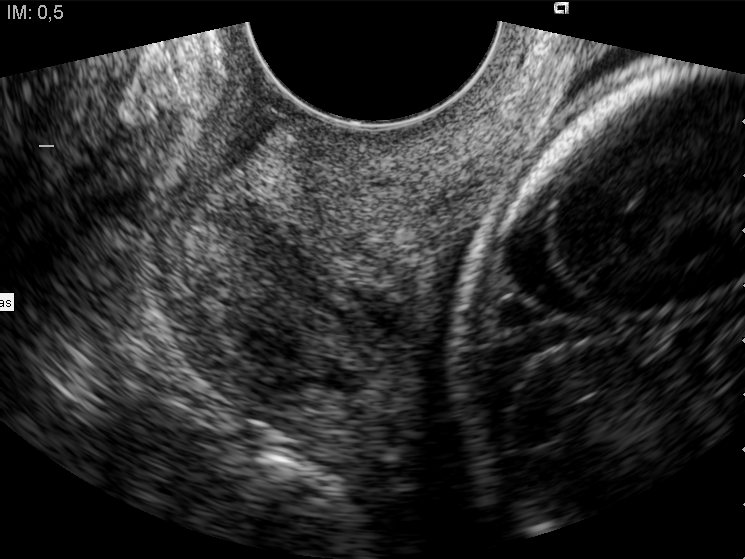
Which standard ultrasound plane is shown: fetal abdomen, fetal brain, fetal femur, fetal thorax, maternal cervix, or other? If it's fetal brain and one of the three standard brain planes (trans-thalamic, trans-cerebellum, trans-ventricular), name which.

Maternal cervix